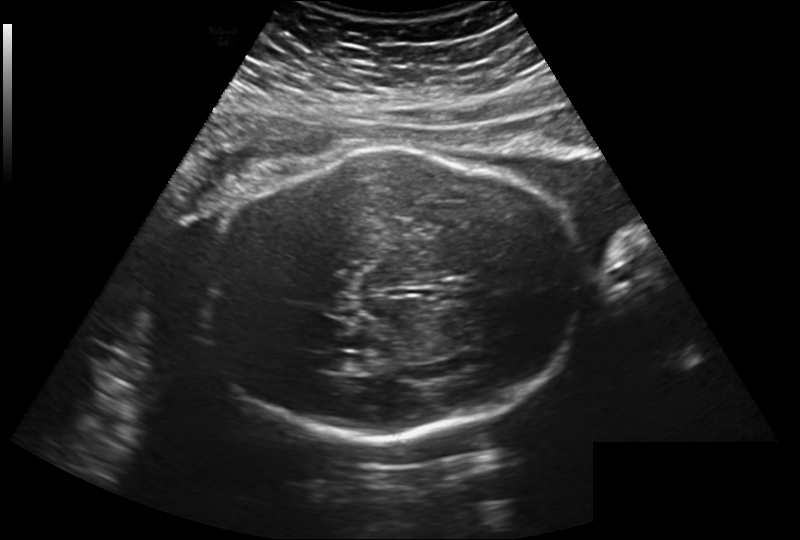
Fetal head ultrasound. Image width: 208.3 mm. Locate the fetal head and, if visible, the cavum septum pellucidum (CSP) and lateral ventricle (LV). Give bounding boxes as [x1,y1,x2,y2].

Head: [204,145,583,439]
Lateral ventricle: [326,352,364,373]